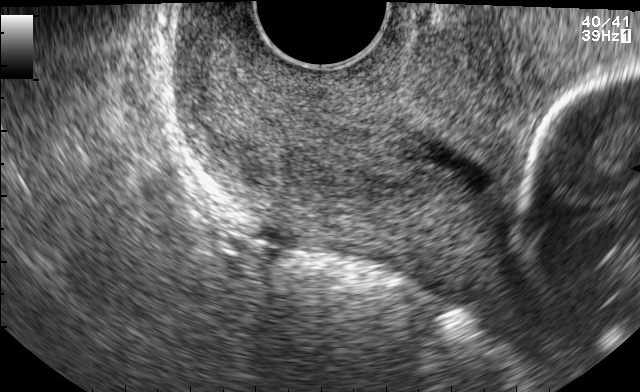
This is a 2D ultrasound frame. Does it show fetal abdomen, fetal brain, fetal femur, fetal thorax, maternal cervix, or other? If it's fetal brain and one of the three standard brain planes (trans-thalamic, trans-cerebellum, trans-ventricular), name which.

Maternal cervix